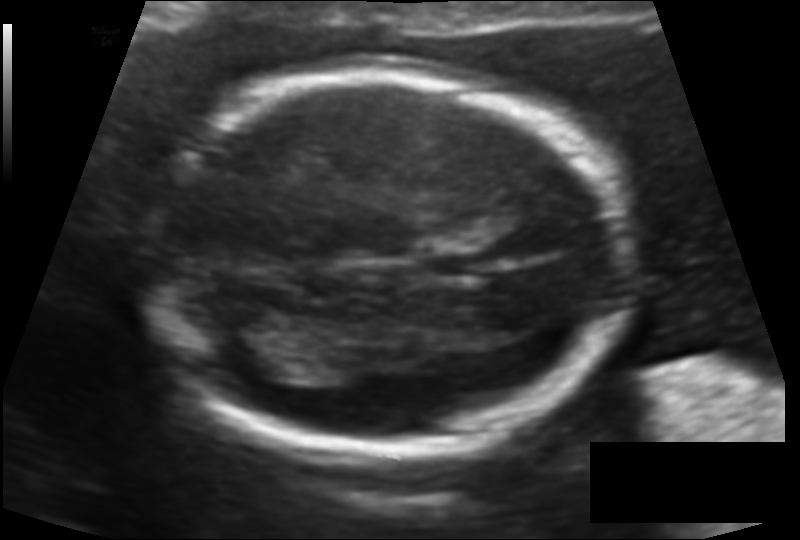
Fetal head ultrasound. Image width: 92.6 mm. Give [x1,y1,x2,y2] bounding boxes for each visible structure among: fetal head, CSP, LV.

Head: [139,69,622,449]
Lateral ventricle: [203,303,308,382]